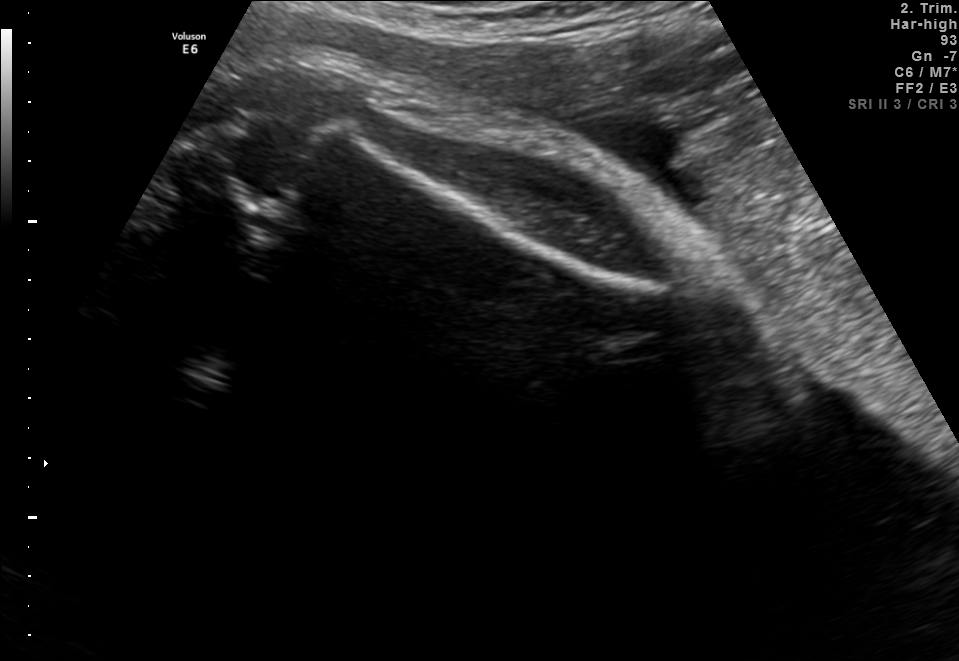
Which standard ultrasound plane is shown: fetal abdomen, fetal brain, fetal femur, fetal thorax, maternal cervix, or other? If it's fetal brain and one of the three standard brain planes (trans-thalamic, trans-cerebellum, trans-ventricular), name which.

Fetal femur